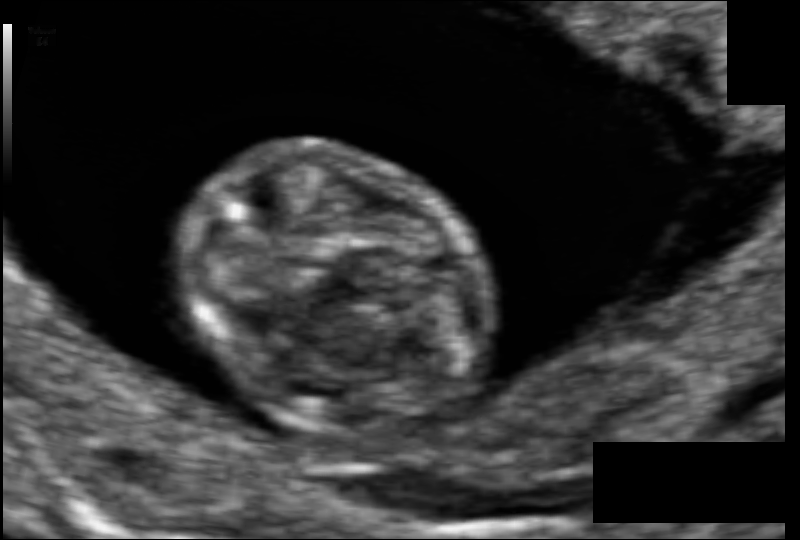
In this fetal head ultrasound, give bounding boxes for the head outline, cavum septum pellucidum (CSP), and lateral ventricle (LV), where visible. Image width: 49.0 mm.

Head: [180,139,490,439]